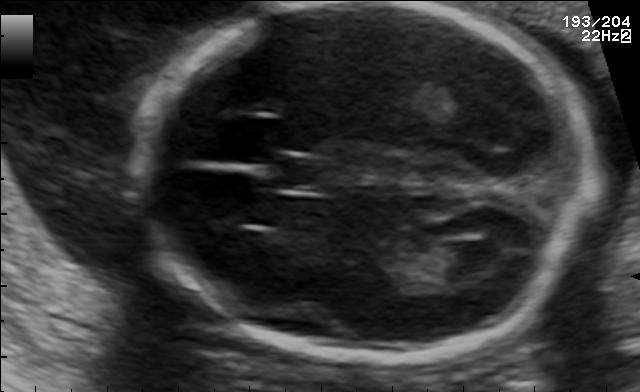
Fetal brain, trans-ventricular plane. Locate the fetal head and, if visible, the cavum septum pellucidum (CSP) and lateral ventricle (LV). Give bounding boxes as [x1,y1,x2,y2].

Head: [125,3,604,363]
CSP: [273,154,335,195]
Lateral ventricle: [447,238,512,283]